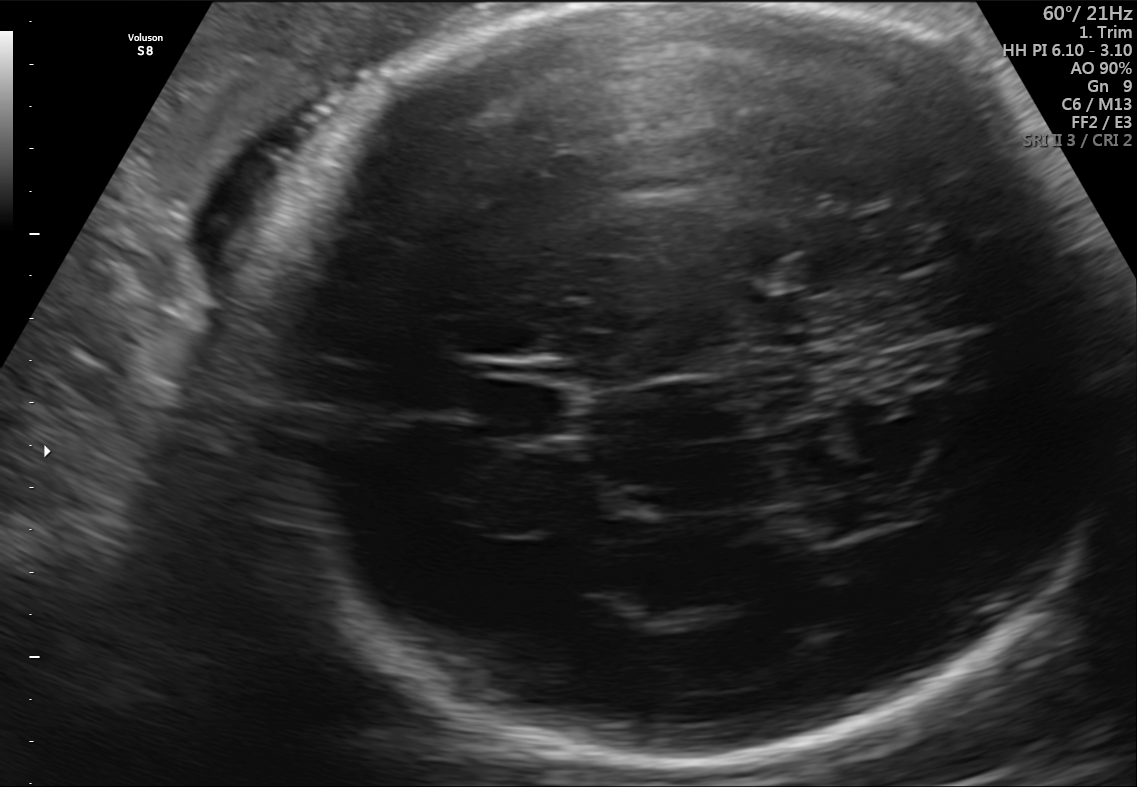
Fetal brain, trans-thalamic plane. Where is the lateral ventricle?

Lateral ventricle bounding box: [798,489,889,547]